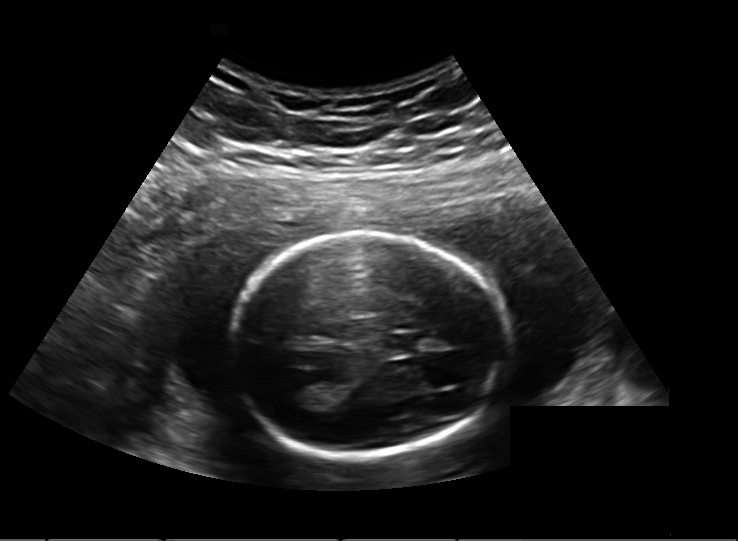
Fetal head ultrasound. Image width: 149.5 mm. Locate the lateral ventricle.

Lateral ventricle: [282,377,319,409]